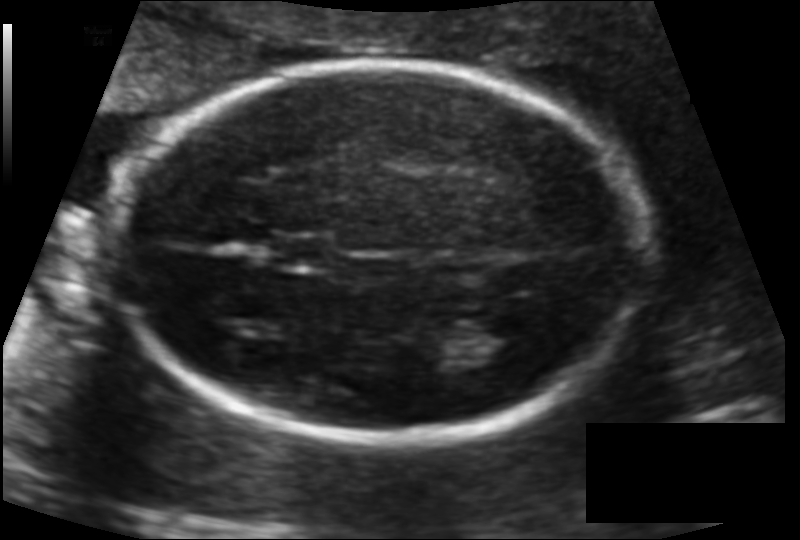
In this fetal head ultrasound, give the bounding box of the fetal head. Image width: 91.7 mm.

[114,60,644,444]